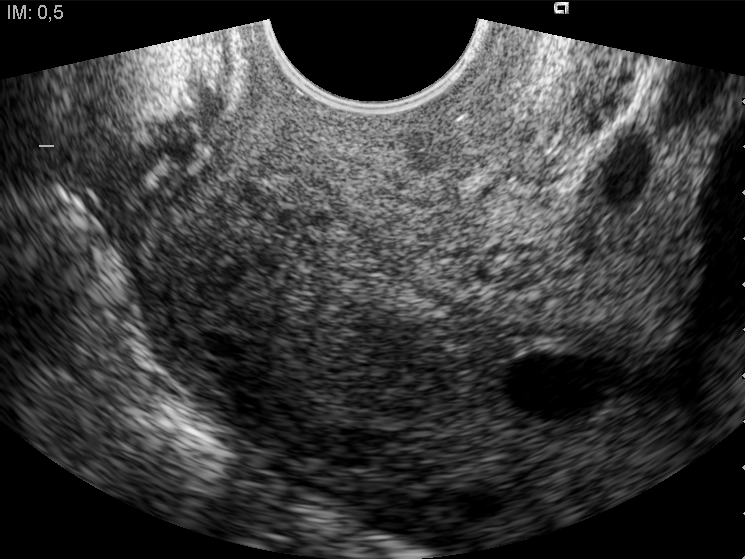
Identify the standard plane in this ultrasound image: fetal abdomen, fetal brain, fetal femur, fetal thorax, maternal cervix, or other. If it's fetal brain and one of the three standard brain planes (trans-thalamic, trans-cerebellum, trans-ventricular), name which.

Maternal cervix